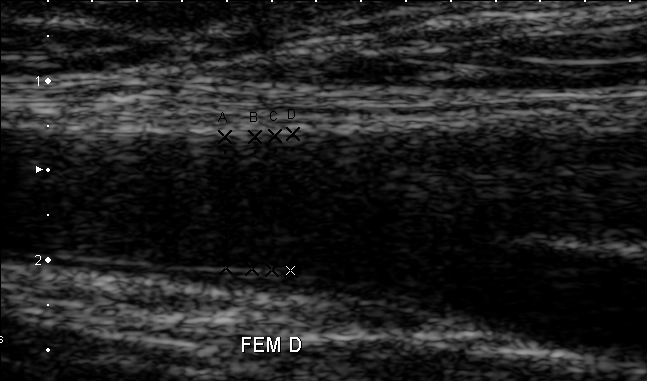
Identify the standard plane in this ultrasound image: fetal abdomen, fetal brain, fetal femur, fetal thorax, maternal cervix, or other. If it's fetal brain and one of the three standard brain planes (trans-thalamic, trans-cerebellum, trans-ventricular), name which.

Other